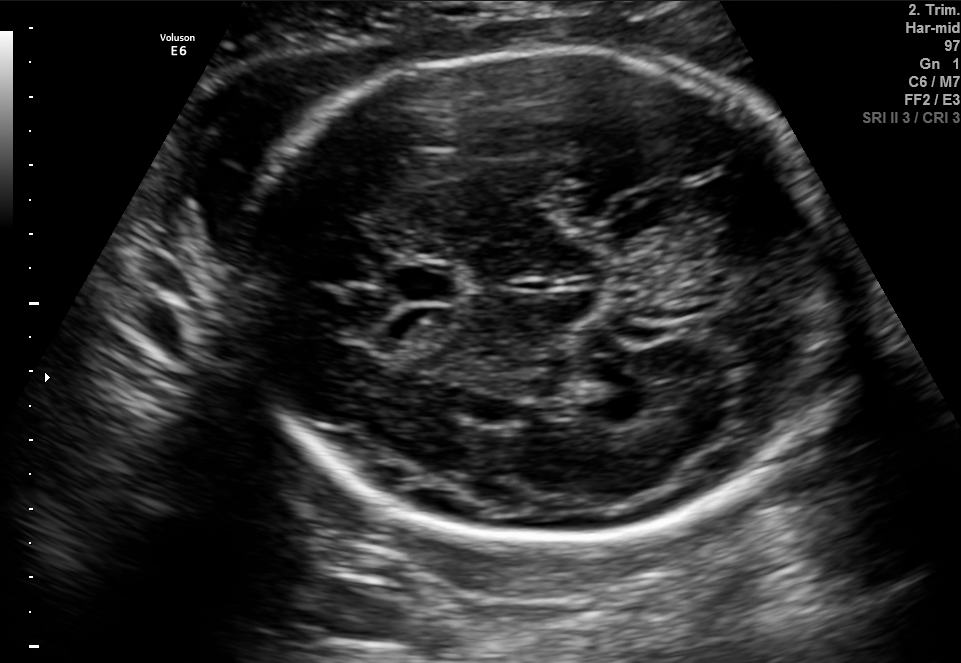
In this fetal brain, trans-thalamic plane, give the bounding box of the fetal head.

[233,47,842,550]